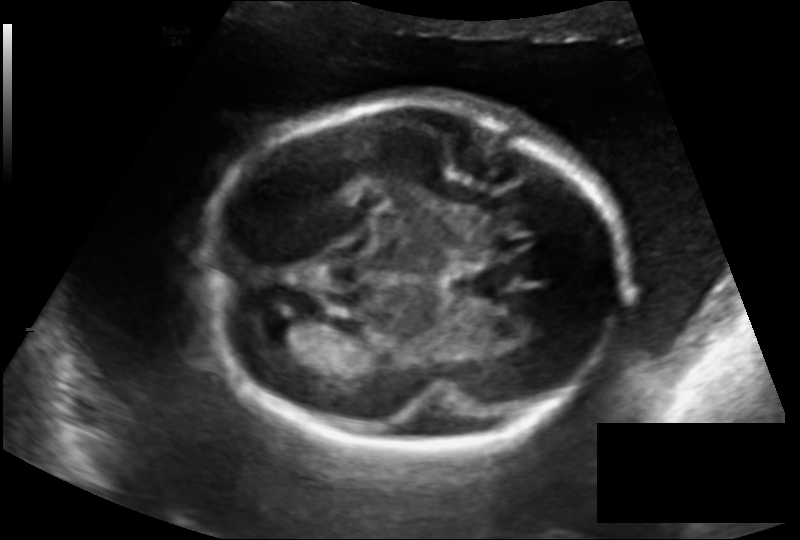
Fetal head ultrasound. Image width: 129.7 mm. Locate the lateral ventricle.

Lateral ventricle: [246,302,302,351]